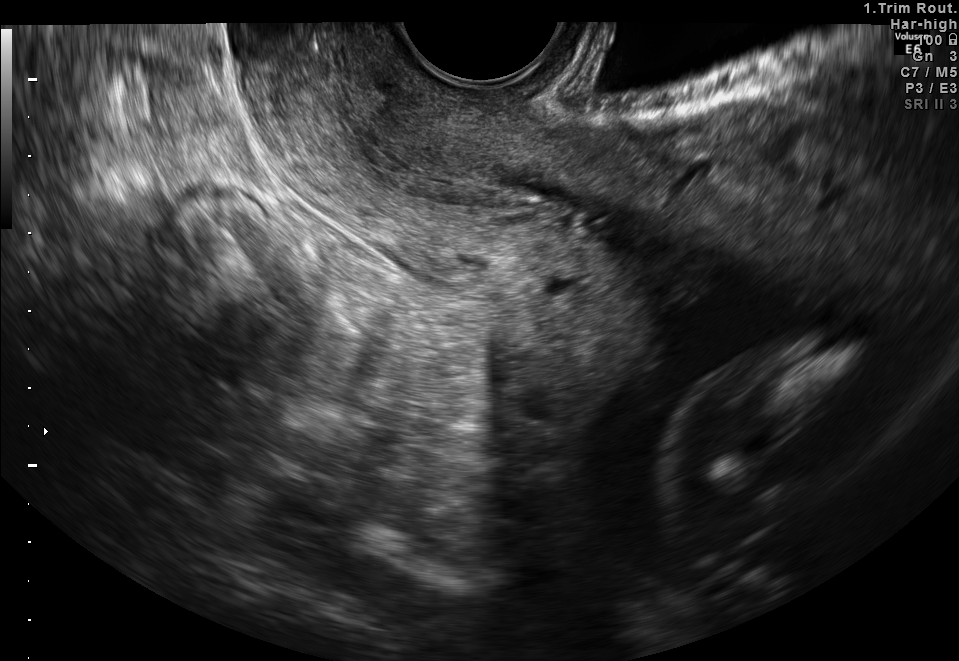
This is a 2D ultrasound frame. Does it show fetal abdomen, fetal brain, fetal femur, fetal thorax, maternal cervix, or other? If it's fetal brain and one of the three standard brain planes (trans-thalamic, trans-cerebellum, trans-ventricular), name which.

Maternal cervix